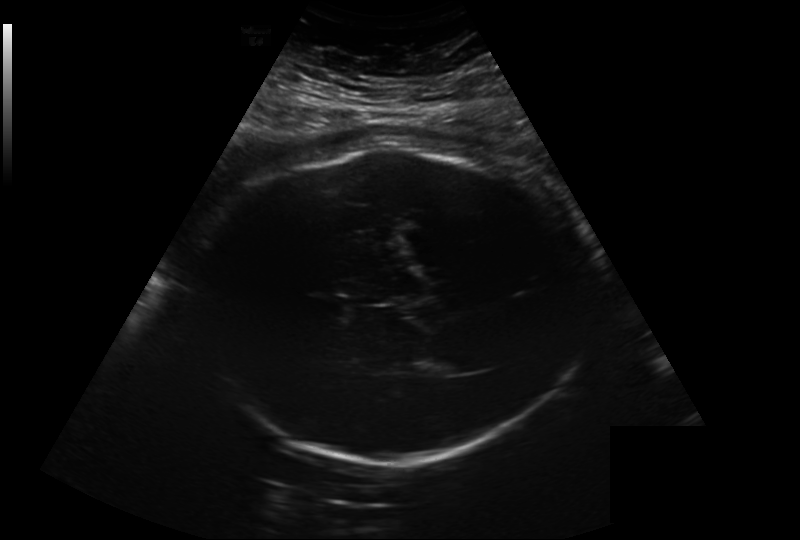
In this fetal head ultrasound, give bounding boxes for the head outline, cavum septum pellucidum (CSP), and lateral ventricle (LV), where visible. Image width: 225.2 mm.

Head: [199,148,584,462]
Lateral ventricle: [428,352,470,376]